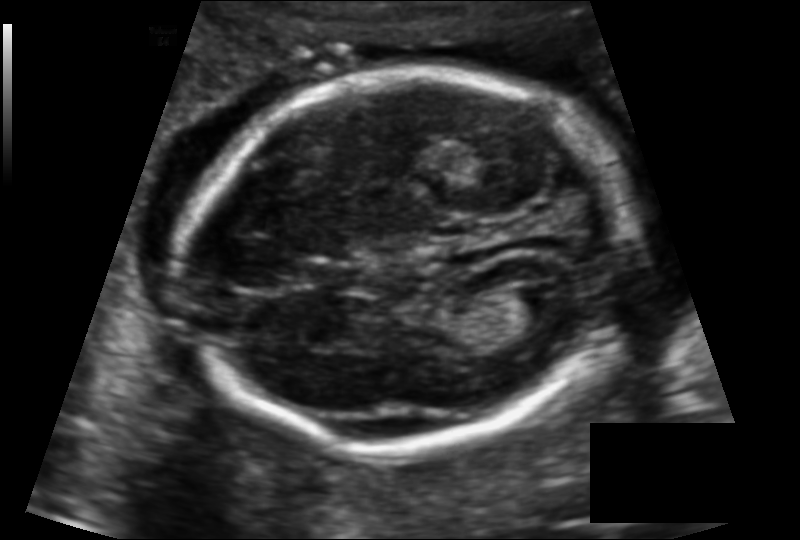
From this fetal ultrasound, estimate the head circumference (image width 99.3 mm).

Head circumference: 167.2 mm.